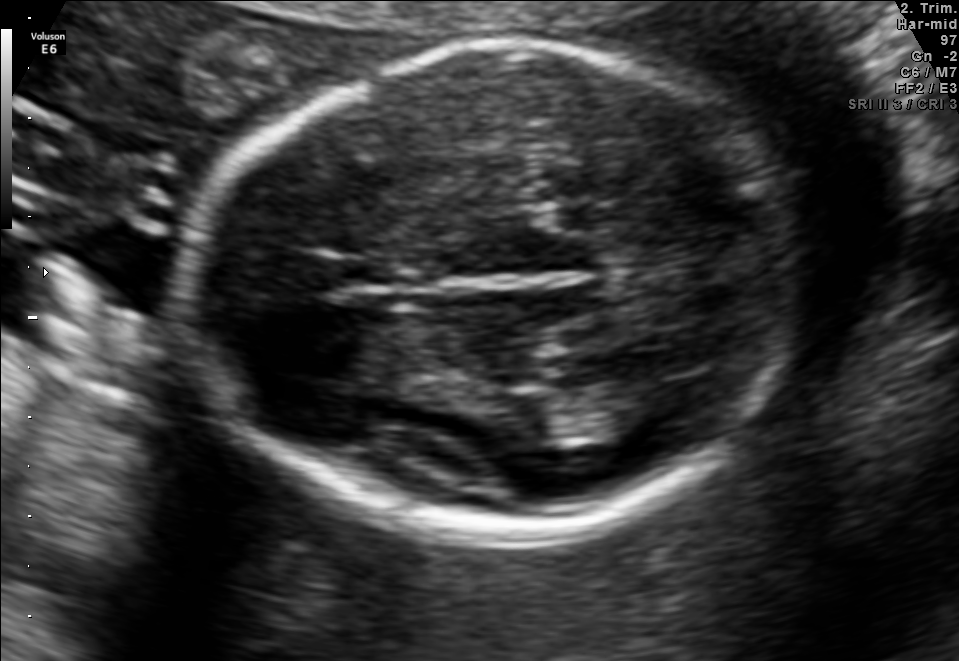
Fetal brain, trans-thalamic plane. Where is the fetal head?

Head bounding box: [177,45,794,534]